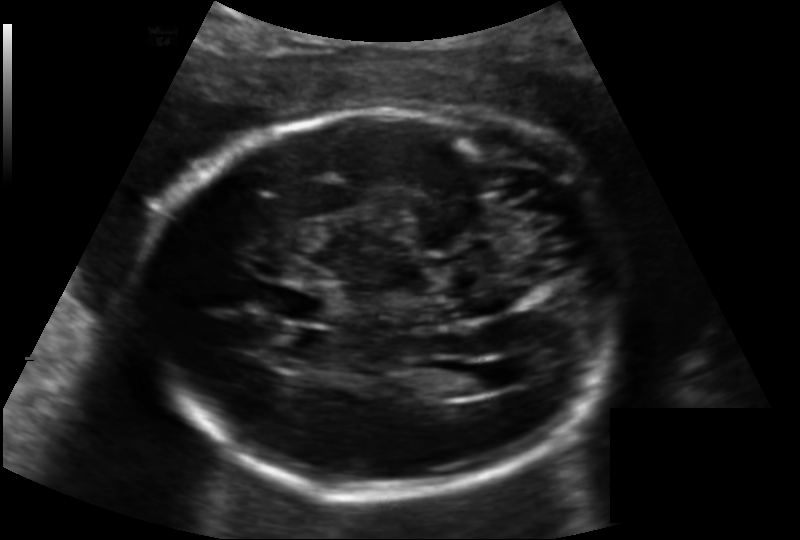
In this fetal head ultrasound, give the bounding box of the lateral ventricle. Image width: 126.5 mm.

[436,361,500,399]